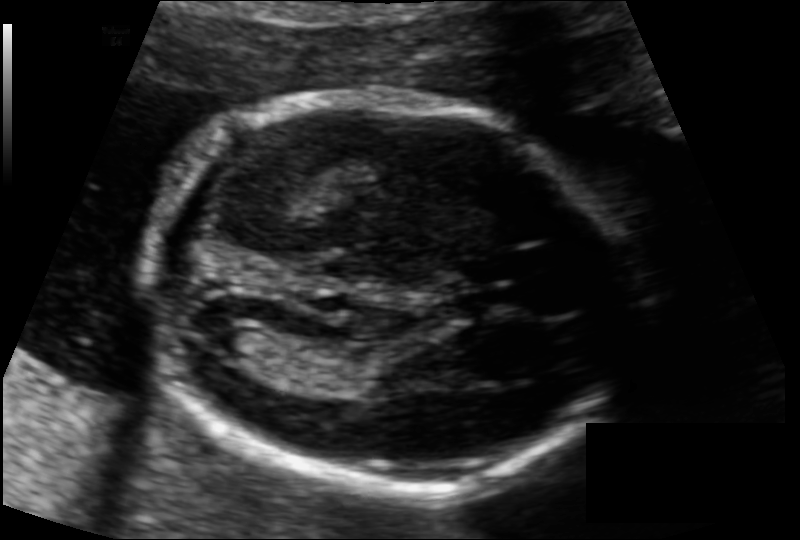
In this fetal head ultrasound, give the bounding box of the lateral ventricle. Image width: 86.5 mm.

[206,313,272,368]